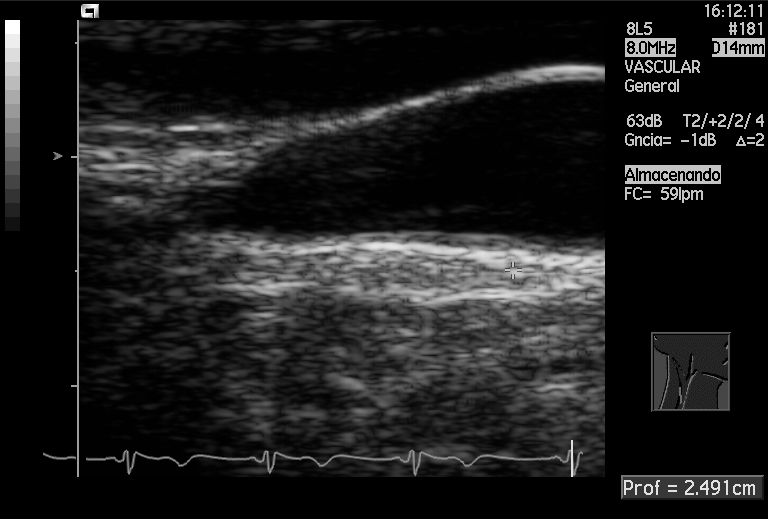
Which standard ultrasound plane is shown: fetal abdomen, fetal brain, fetal femur, fetal thorax, maternal cervix, or other? If it's fetal brain and one of the three standard brain planes (trans-thalamic, trans-cerebellum, trans-ventricular), name which.

Other